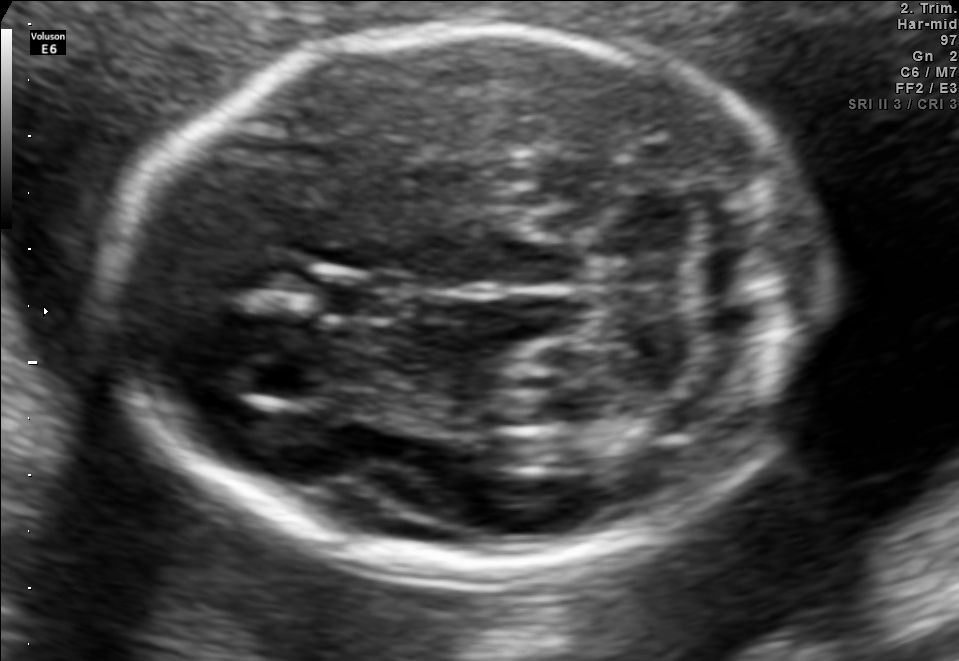
Fetal brain, trans-cerebellum plane. Locate the fetal head.

Head: [111,26,826,573]